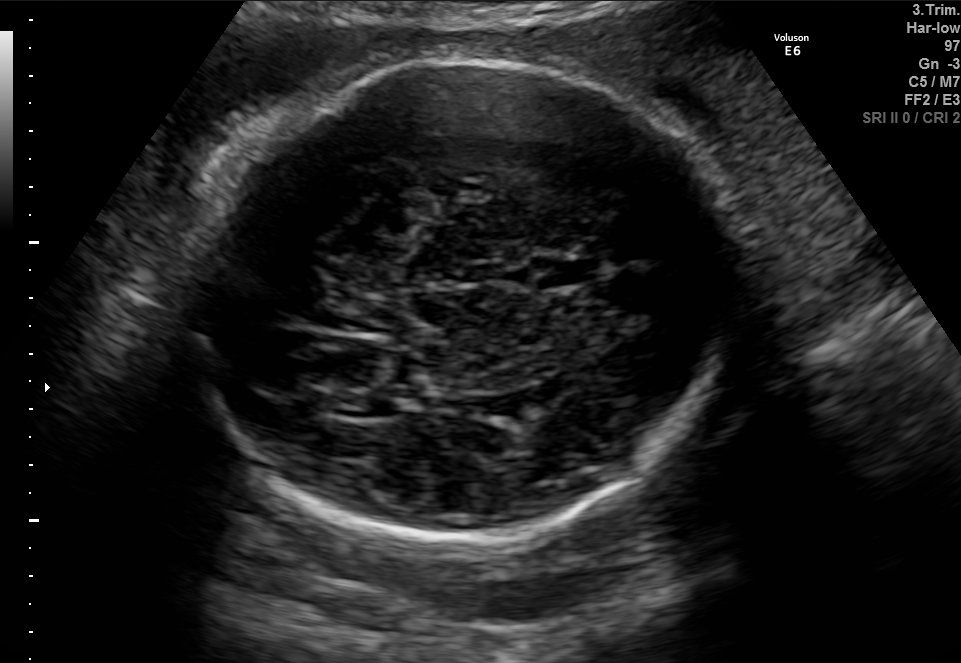
Fetal brain, trans-thalamic plane. Locate the cavum septum pellucidum.

CSP: [538,257,597,289]